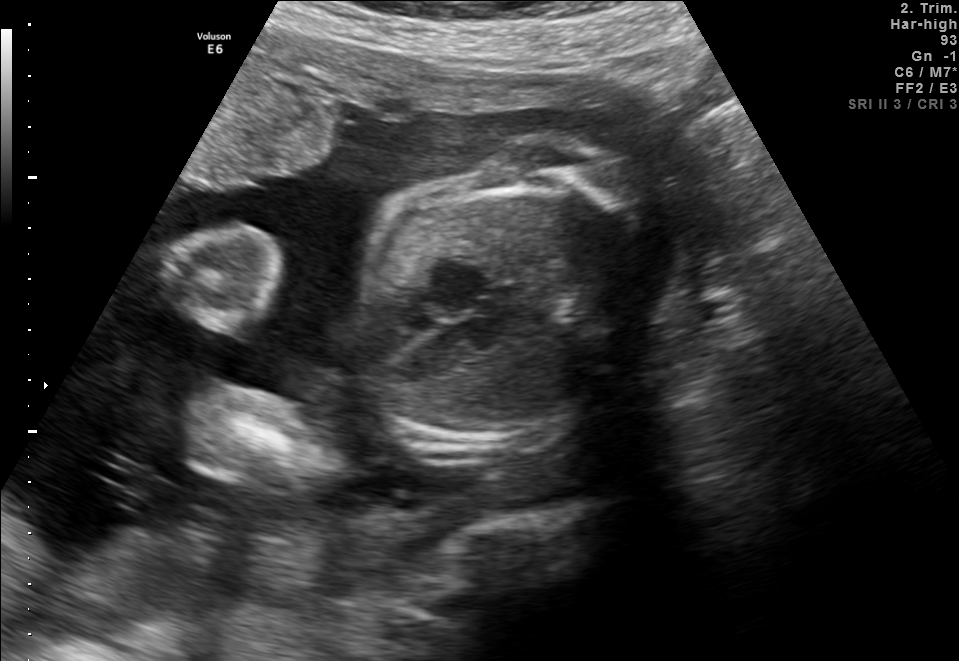
Classify this ultrasound image as one of these — fetal abdomen, fetal brain, fetal femur, fetal thorax, maternal cervix, or other. If it's fetal brain and one of the three standard brain planes (trans-thalamic, trans-cerebellum, trans-ventricular), name which.

Fetal thorax